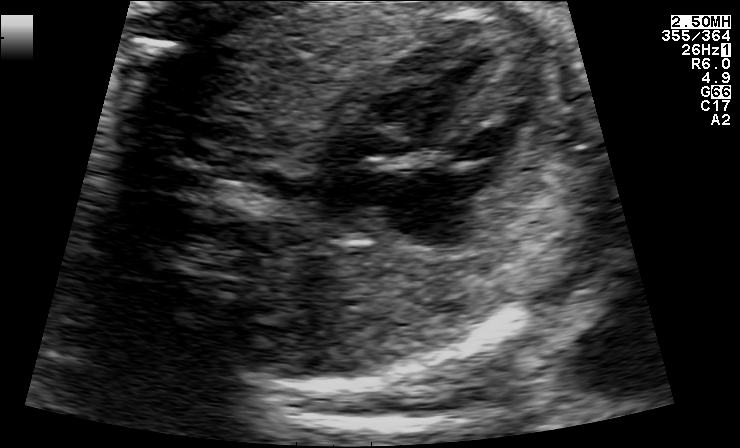
Which standard ultrasound plane is shown: fetal abdomen, fetal brain, fetal femur, fetal thorax, maternal cervix, or other? If it's fetal brain and one of the three standard brain planes (trans-thalamic, trans-cerebellum, trans-ventricular), name which.

Fetal thorax